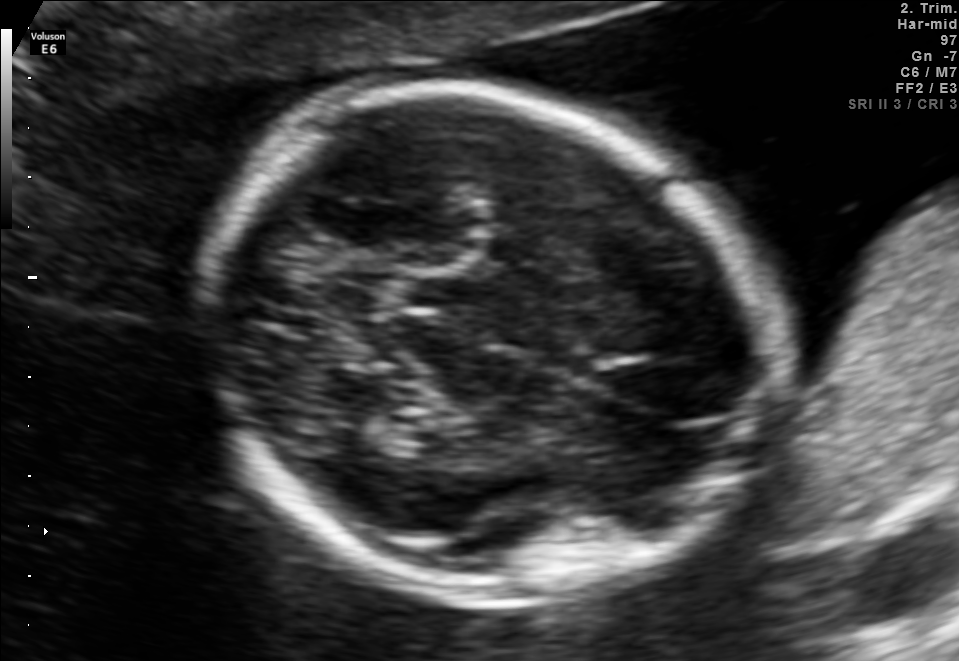
In this fetal brain, trans-thalamic plane, give bounding boxes for the head outline, cavum septum pellucidum (CSP), and lateral ventricle (LV), where visible.

Head: [194,88,775,597]